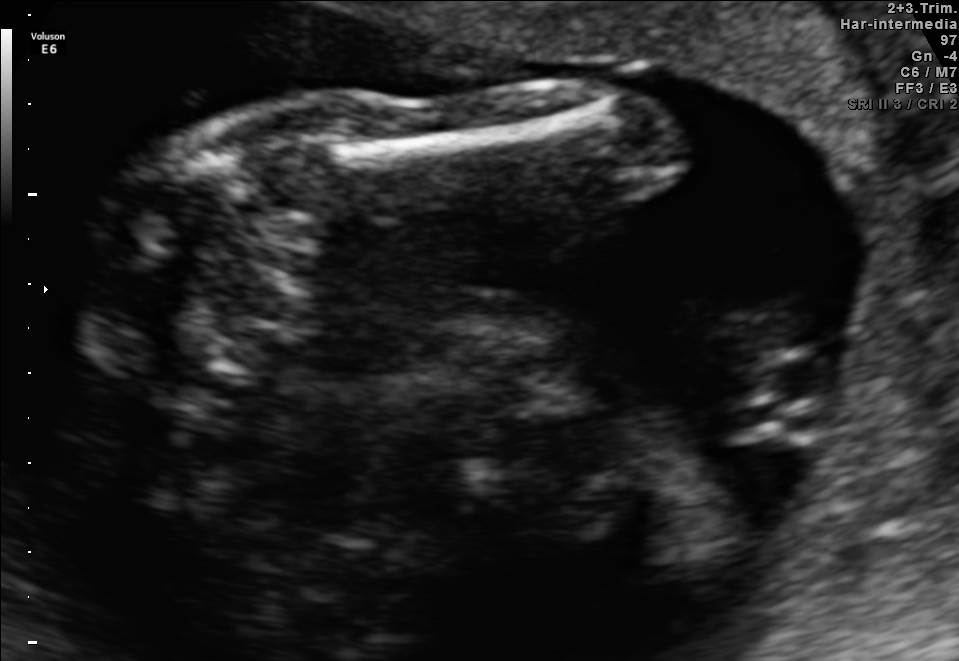
Identify the standard plane in this ultrasound image: fetal abdomen, fetal brain, fetal femur, fetal thorax, maternal cervix, or other. If it's fetal brain and one of the three standard brain planes (trans-thalamic, trans-cerebellum, trans-ventricular), name which.

Fetal femur